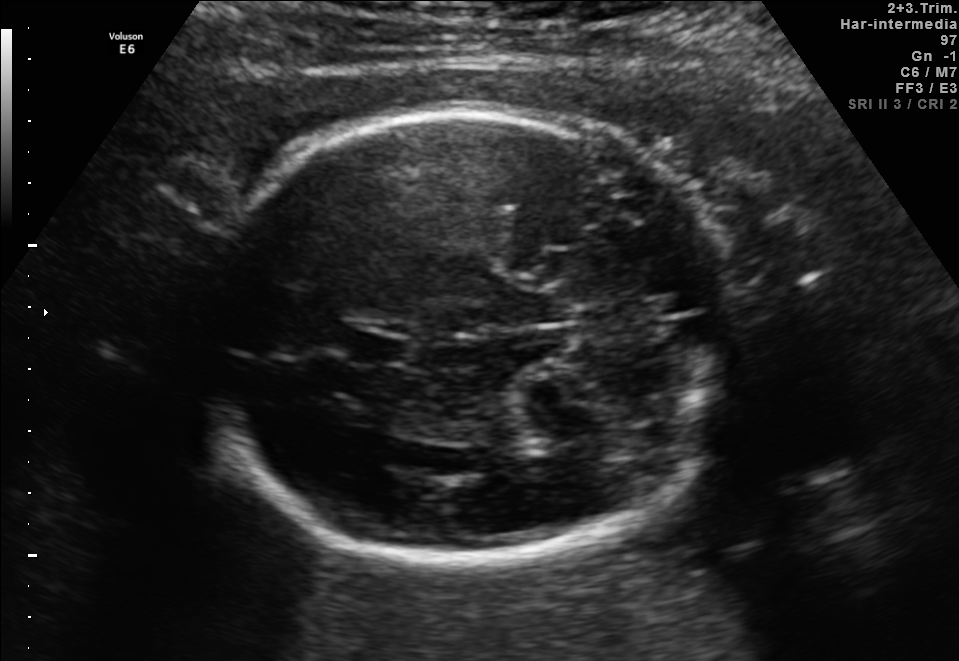
This is a 2D ultrasound frame. Does it show fetal abdomen, fetal brain, fetal femur, fetal thorax, maternal cervix, or other? If it's fetal brain and one of the three standard brain planes (trans-thalamic, trans-cerebellum, trans-ventricular), name which.

Fetal brain (trans-cerebellum plane)